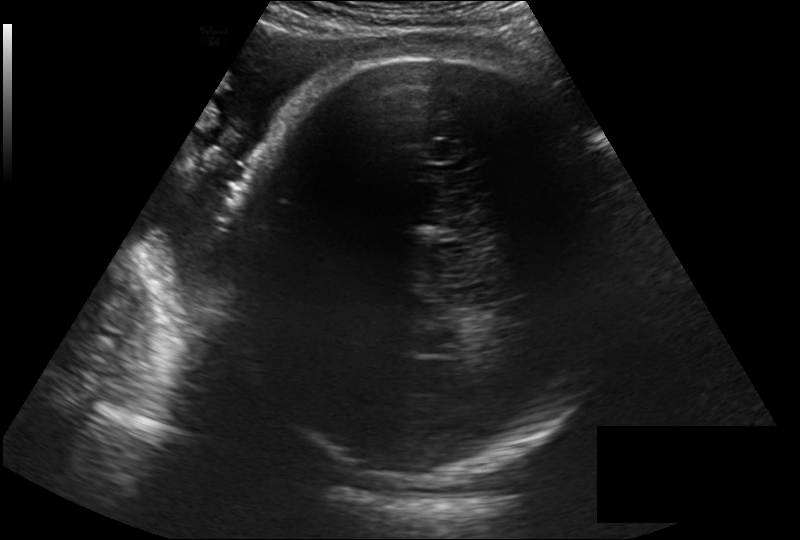
In this fetal head ultrasound, give the bounding box of the fetal head. Image width: 206.0 mm.

[224,54,625,483]